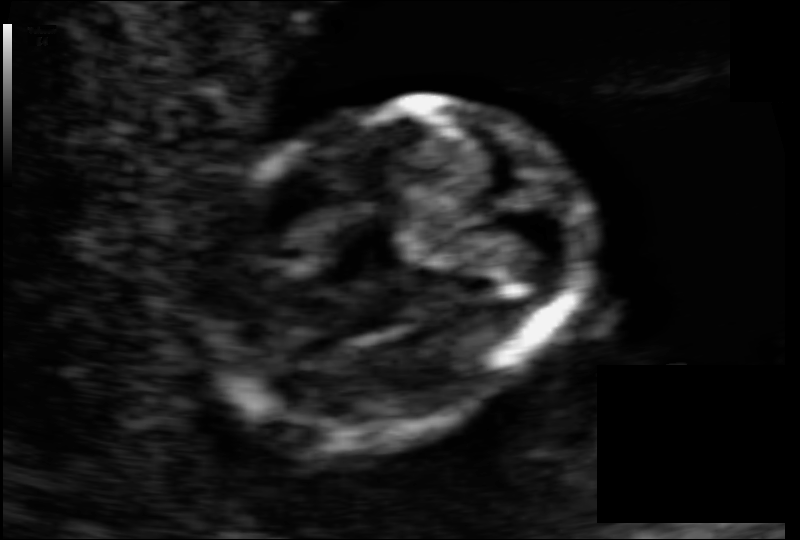
In this fetal head ultrasound, give bounding boxes for the head outline, cavum septum pellucidum (CSP), and lateral ventricle (LV), where visible. Image width: 55.0 mm.

Head: [206,101,582,444]